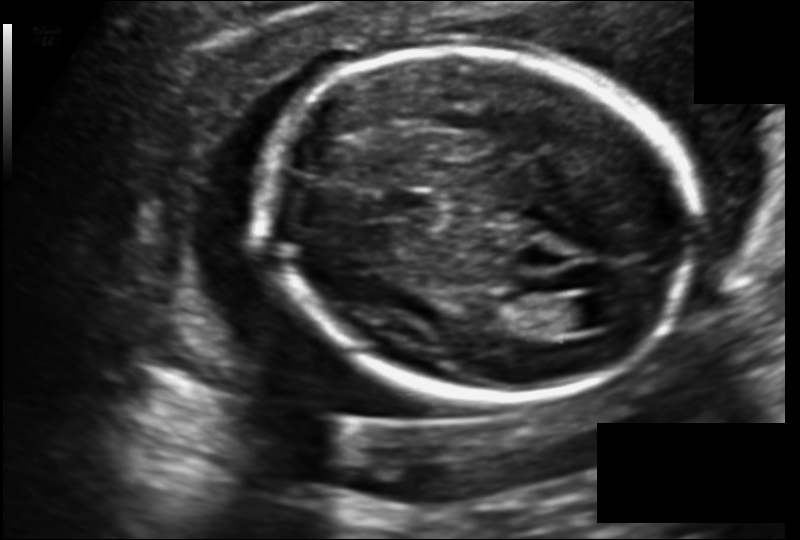
Measure the fetal head circumference shown in this ultrasound image. Image width: 111.6 mm.

Head circumference: 176.6 mm.